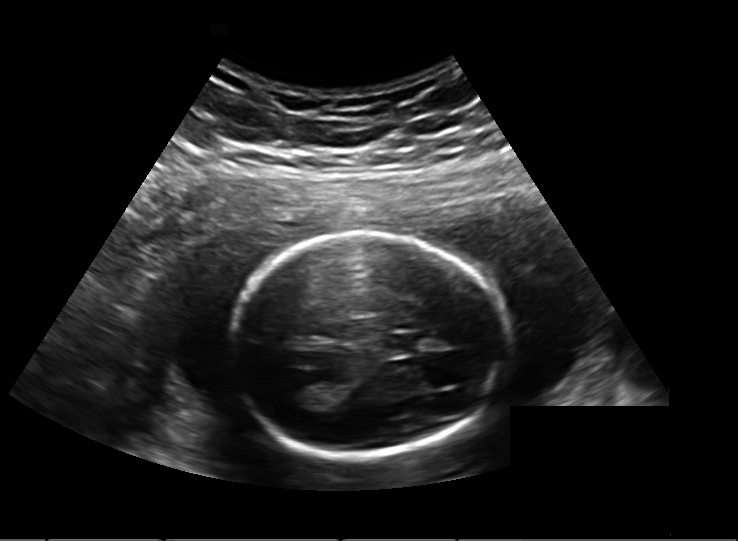
Fetal head ultrasound. Image width: 149.5 mm. Locate the fetal head.

Head: [232,232,503,456]